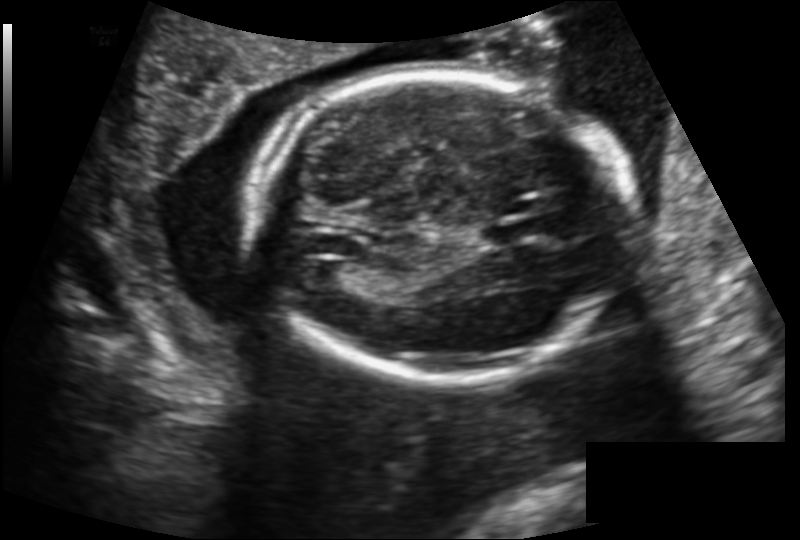
Fetal head ultrasound. Image width: 127.5 mm. Where is the lateral ventricle?

Lateral ventricle bounding box: [308,262,348,287]